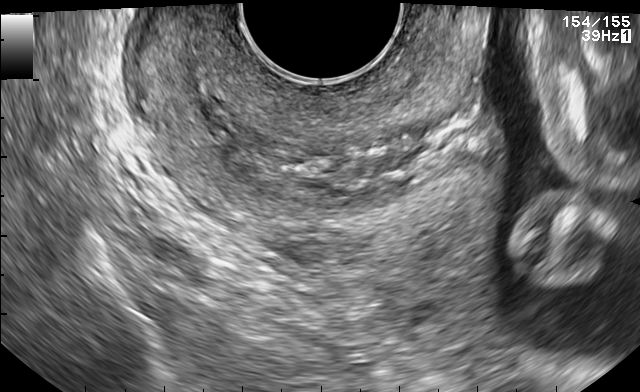
Identify the standard plane in this ultrasound image: fetal abdomen, fetal brain, fetal femur, fetal thorax, maternal cervix, or other. If it's fetal brain and one of the three standard brain planes (trans-thalamic, trans-cerebellum, trans-ventricular), name which.

Maternal cervix